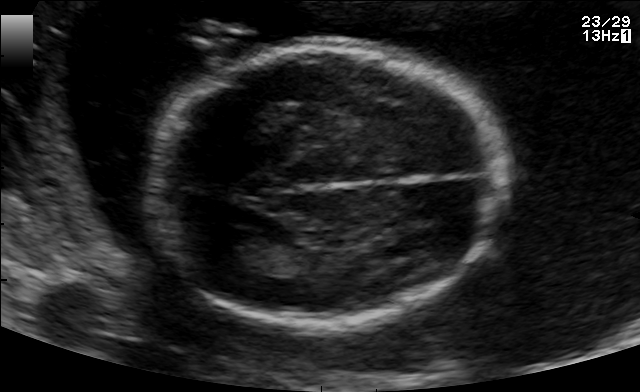
Fetal brain, trans-thalamic plane. Give [x1,y1,x2,y2] bounding boxes for each visible structure among: fetal head, CSP, LV.

Head: [149,44,509,326]
Lateral ventricle: [213,222,282,273]